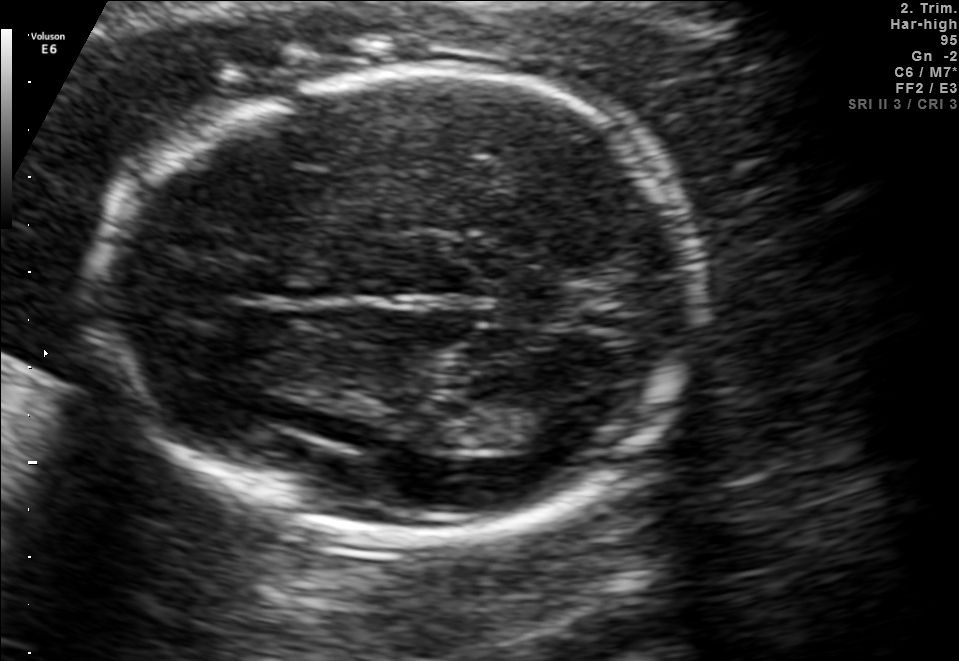
Fetal brain, trans-thalamic plane. Where is the lateral ventricle?

Lateral ventricle bounding box: [492,400,586,455]